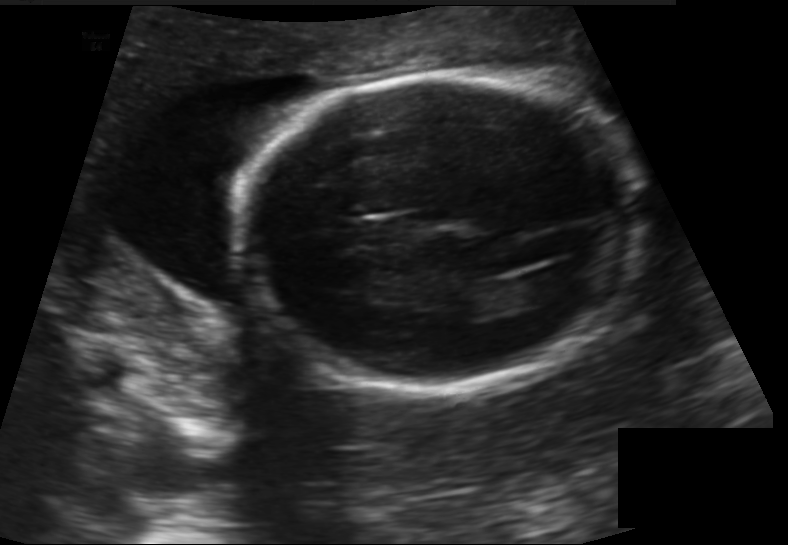
Fetal head ultrasound. Image width: 122.2 mm. Locate the fetal head and, if visible, the cavum septum pellucidum (CSP) and lateral ventricle (LV). Give bounding boxes as [x1,y1,x2,y2].

Head: [237,73,633,387]
Lateral ventricle: [517,259,589,308]